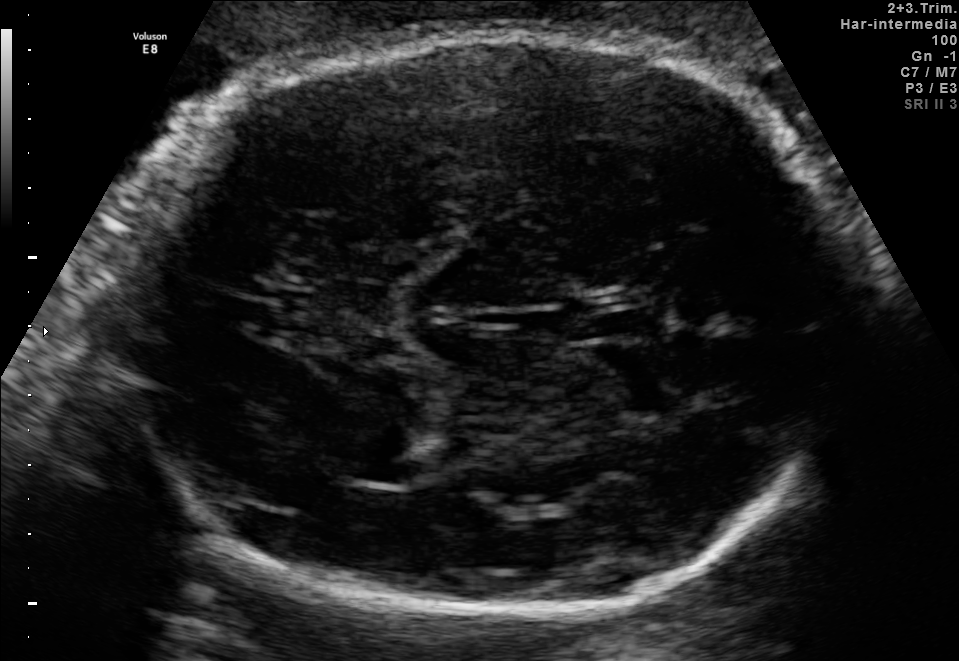
Fetal brain, trans-thalamic plane. Where is the fetal head?

Head bounding box: [117,34,854,617]